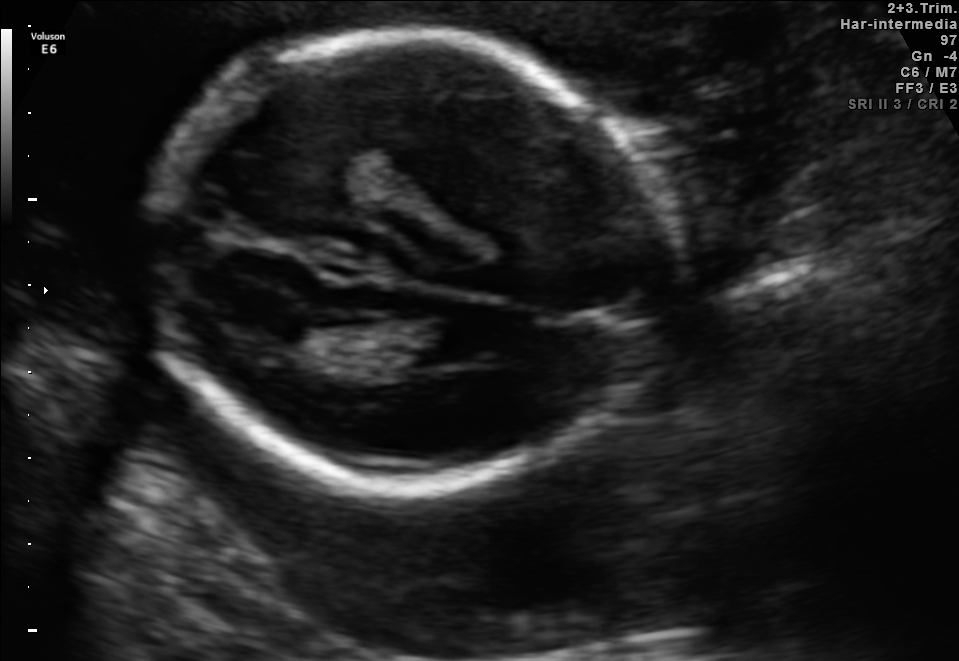
Fetal brain, trans-ventricular plane. Locate the fetal head and, if visible, the cavum septum pellucidum (CSP) and lateral ventricle (LV). Give bounding boxes as [x1,y1,x2,y2].

Head: [134,24,679,501]